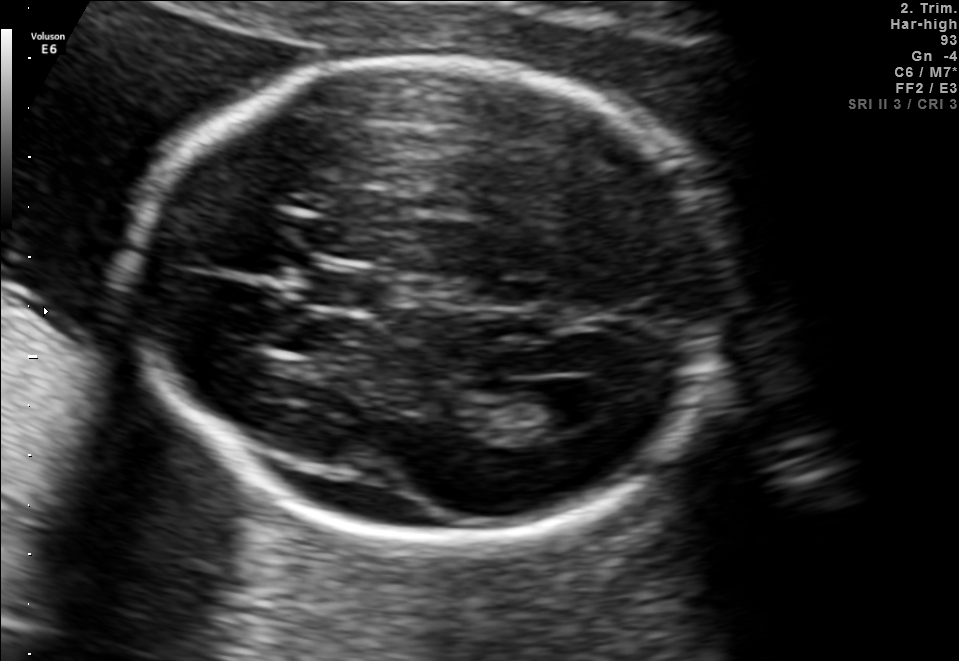
Identify the standard plane in this ultrasound image: fetal abdomen, fetal brain, fetal femur, fetal thorax, maternal cervix, or other. If it's fetal brain and one of the three standard brain planes (trans-thalamic, trans-cerebellum, trans-ventricular), name which.

Fetal brain (trans-ventricular plane)